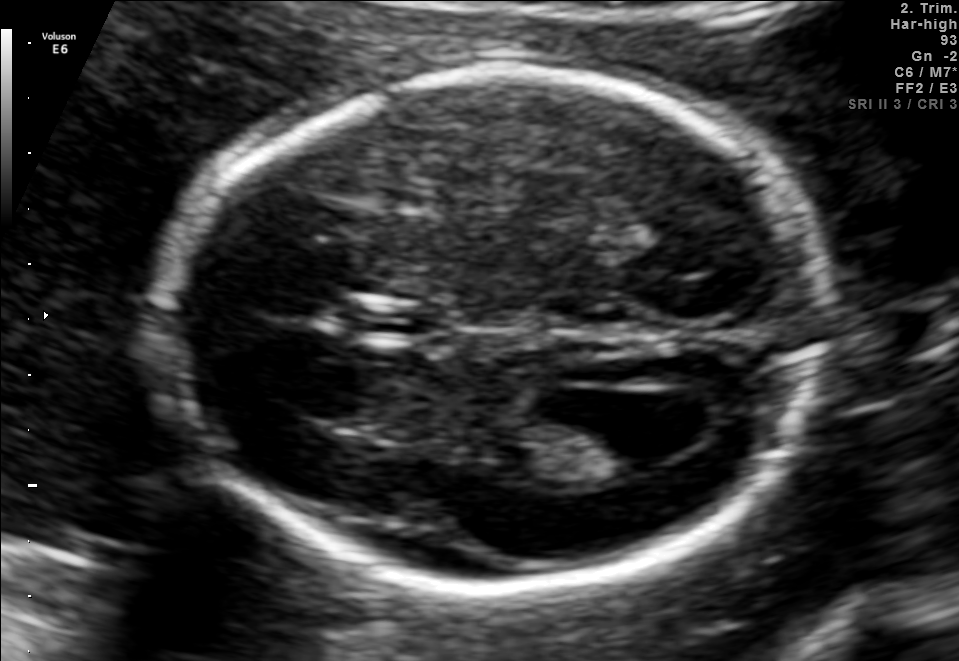
In this fetal brain, trans-ventricular plane, give the bounding box of the lateral ventricle.

[563,383,697,487]